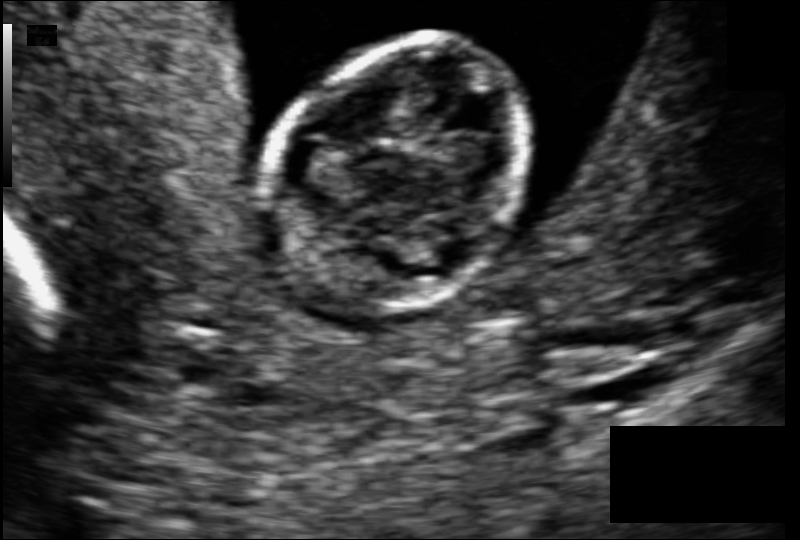
Fetal head ultrasound. Image width: 63.6 mm. Give [x1,y1,x2,y2] bounding boxes for each visible structure among: fetal head, CSP, LV.

Head: [266,41,532,315]